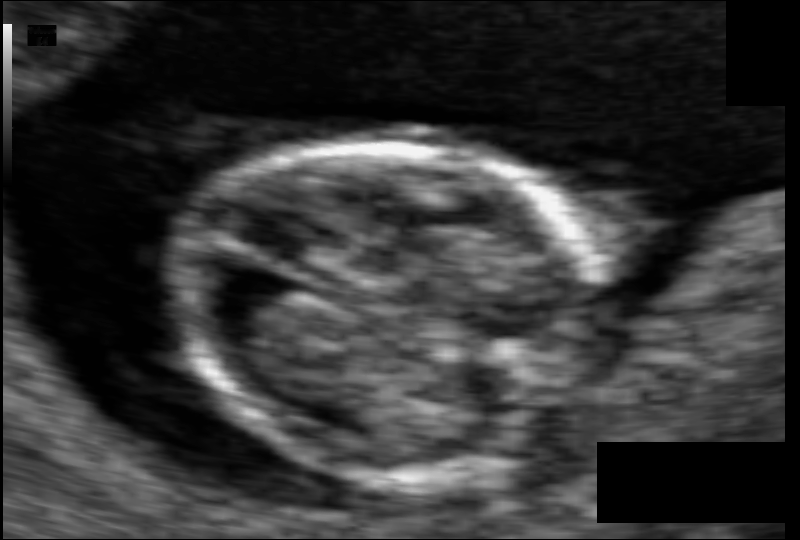
In this fetal head ultrasound, give bounding boxes for the head outline, cavum septum pellucidum (CSP), and lateral ventricle (LV), where visible. Image width: 43.6 mm.

Head: [173,144,606,478]